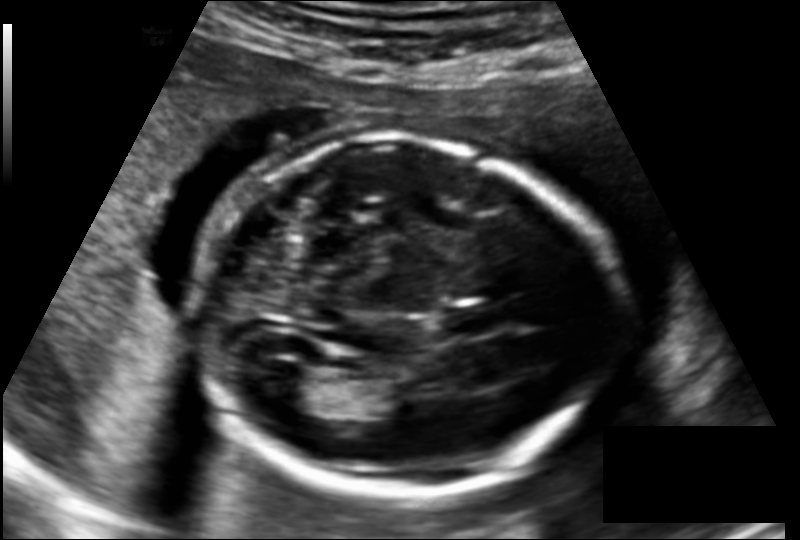
Fetal head ultrasound. Image width: 115.9 mm. Where is the fetal head?

Head bounding box: [196,141,621,498]